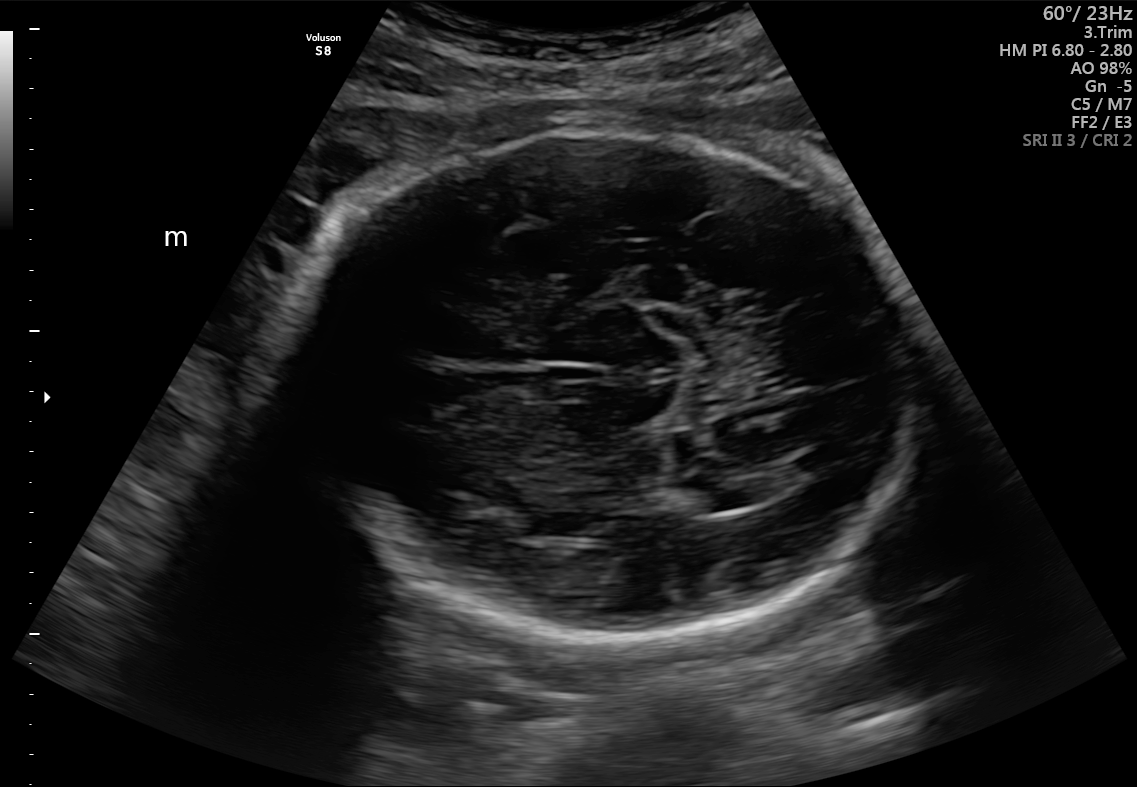
Fetal brain, trans-thalamic plane. Where is the lateral ventricle?

Lateral ventricle bounding box: [684,465,767,519]